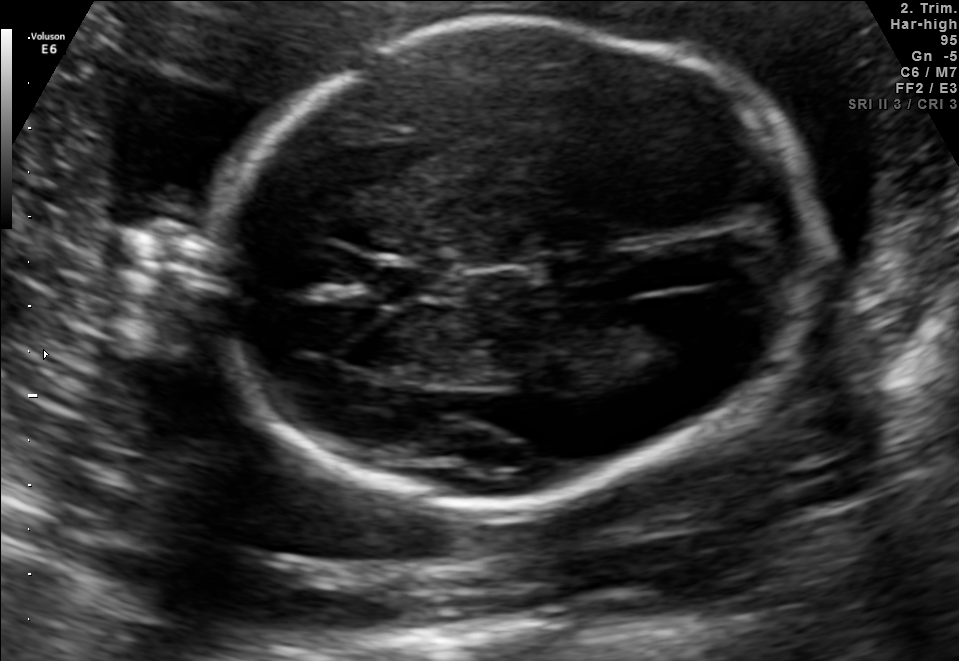
In this fetal brain, trans-ventricular plane, give the bounding box of the cavum septum pellucidum.

[373,258,463,299]